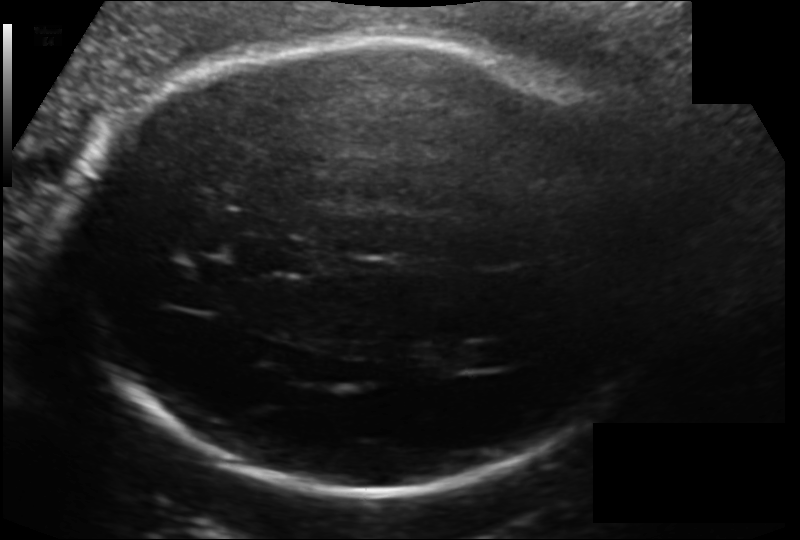
Estimate the fetal head circumference from this 2D ultrasound.

Head circumference: 261.2 mm (image width 123.2 mm).